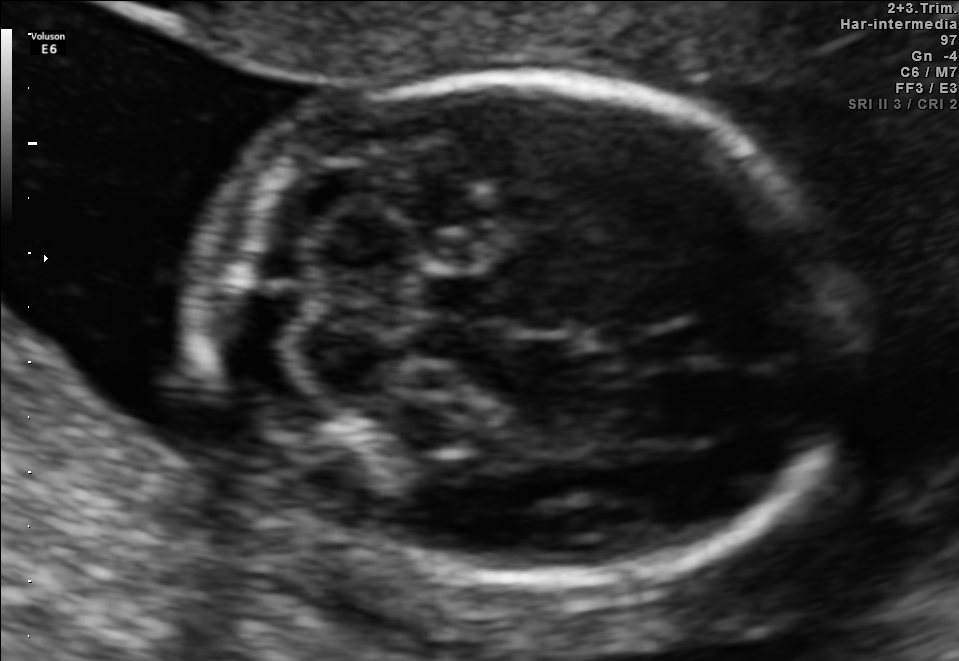
In this fetal brain, trans-cerebellum plane, give bounding boxes for the head outline, cavum septum pellucidum (CSP), and lateral ventricle (LV), where visible.

Head: [193,78,852,581]